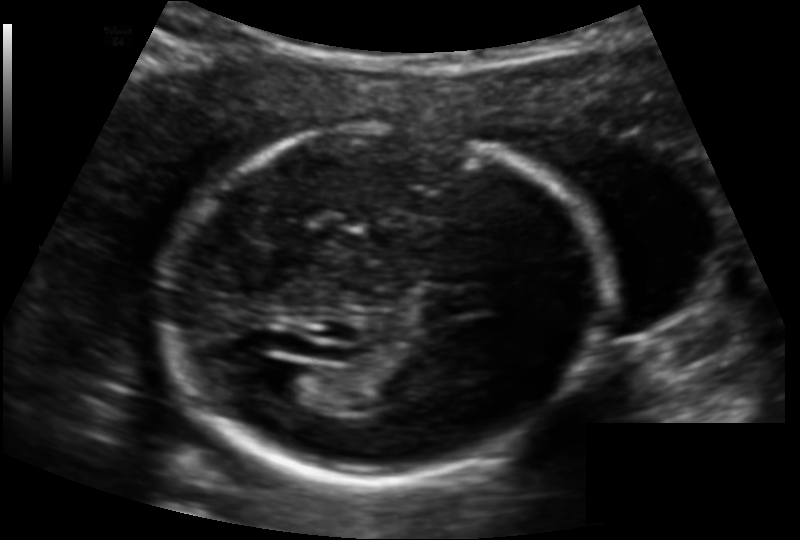
Fetal head ultrasound. Image width: 105.9 mm. Where is the lateral ventricle?

Lateral ventricle bounding box: [266,358,330,411]